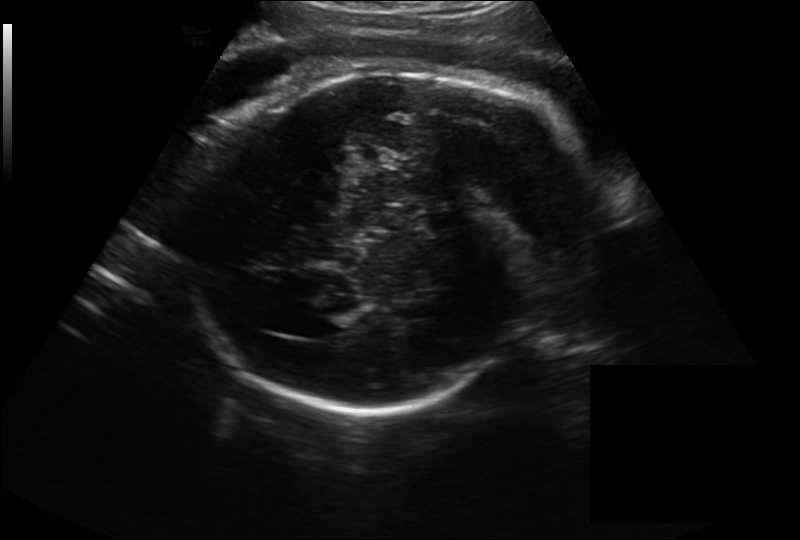
Measure the fetal head circumference shown in this ultrasound image. Image width: 209.3 mm.

Head circumference: 312.5 mm.